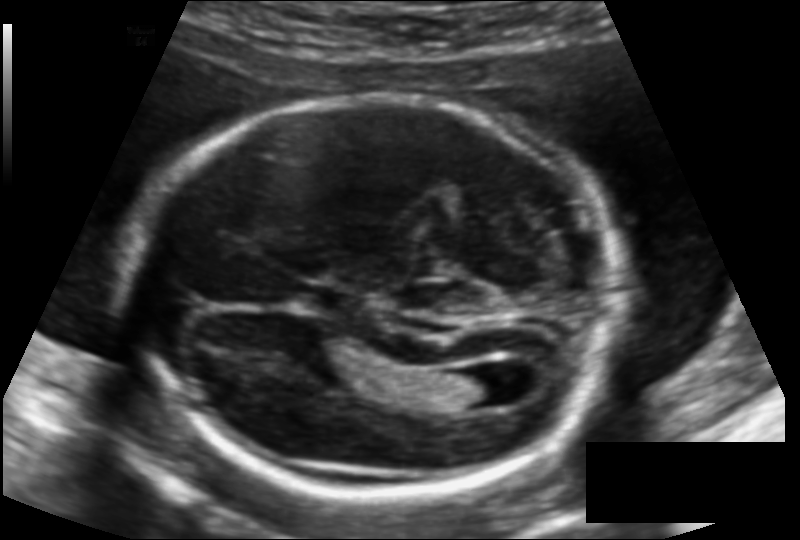
Fetal head ultrasound. Image width: 99.7 mm. Where is the cavum septum pellucidum?

CSP bounding box: [299,281,359,320]